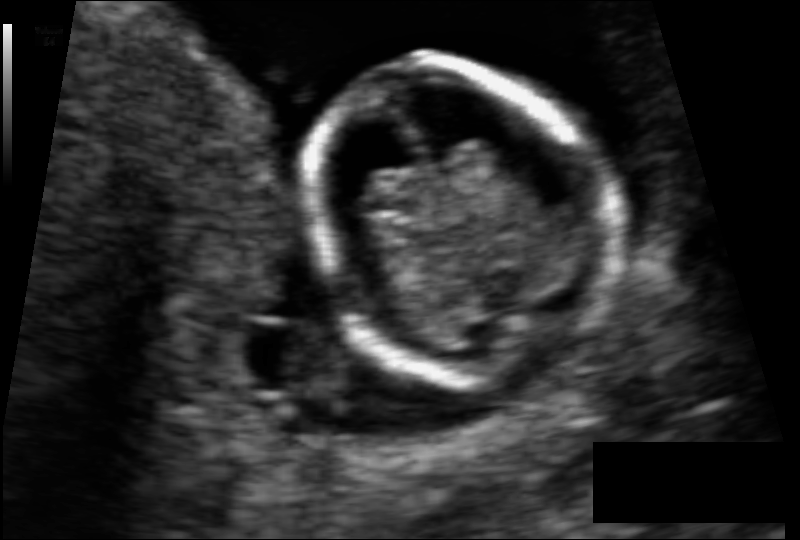
From this fetal ultrasound, estimate the head circumference (image width 58.7 mm).

Head circumference: 76.6 mm.